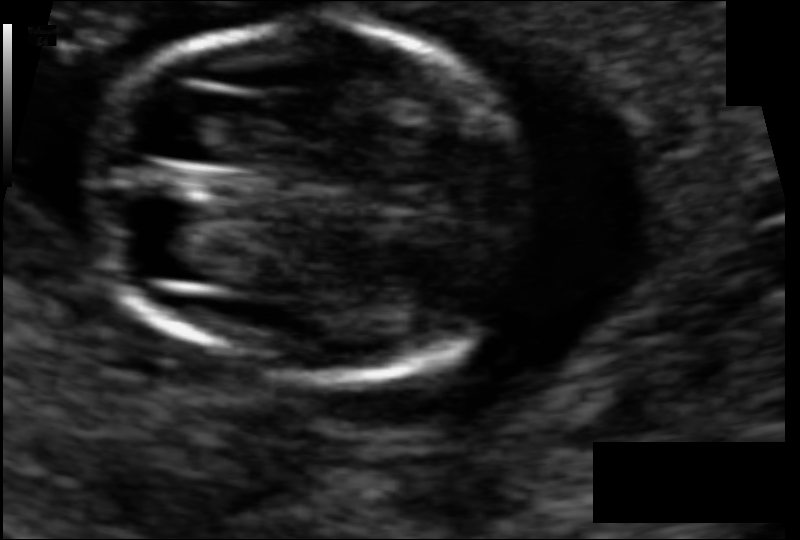
What is the fetal head circumference? Image width is 48.6 mm.

79.9 mm